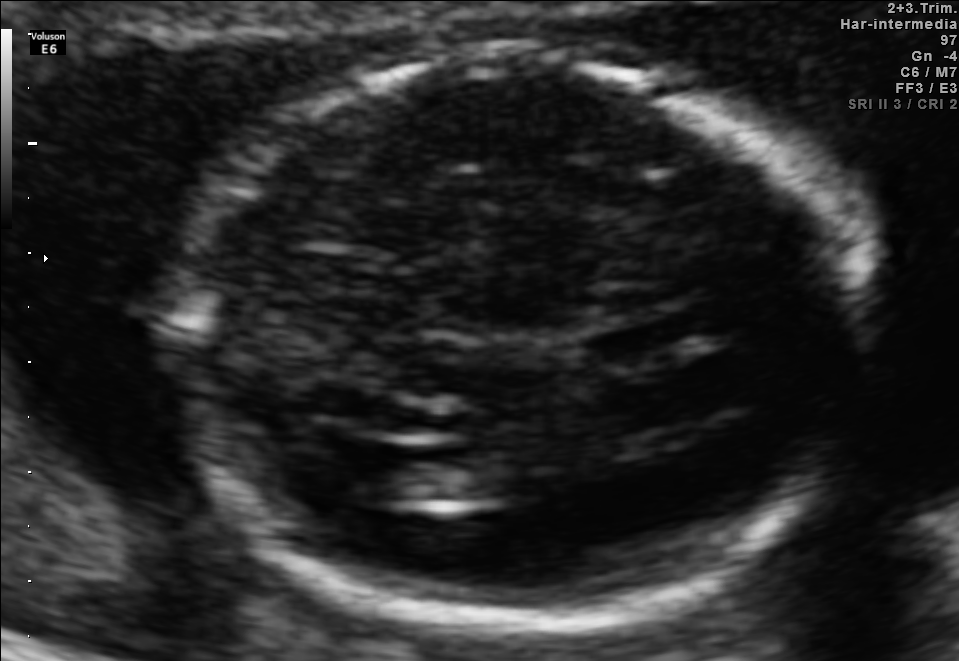
Fetal brain, trans-ventricular plane. Give [x1,y1,x2,y2] bounding boxes for each visible structure among: fetal head, CSP, LV.

Head: [152,35,897,632]
Lateral ventricle: [367,446,443,499]